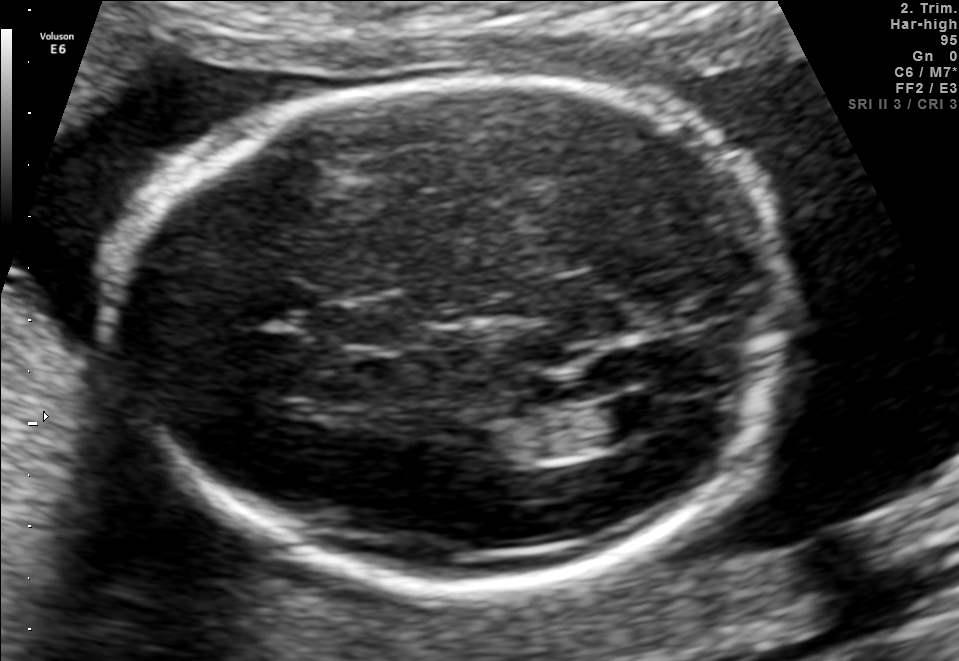
In this fetal brain, trans-ventricular plane, give the bounding box of the cavum septum pellucidum.

[316,301,426,347]